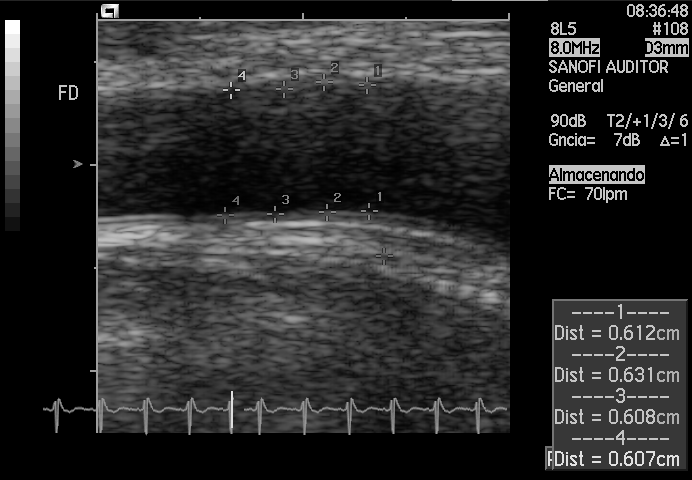
Classify this ultrasound image as one of these — fetal abdomen, fetal brain, fetal femur, fetal thorax, maternal cervix, or other. If it's fetal brain and one of the three standard brain planes (trans-thalamic, trans-cerebellum, trans-ventricular), name which.

Other